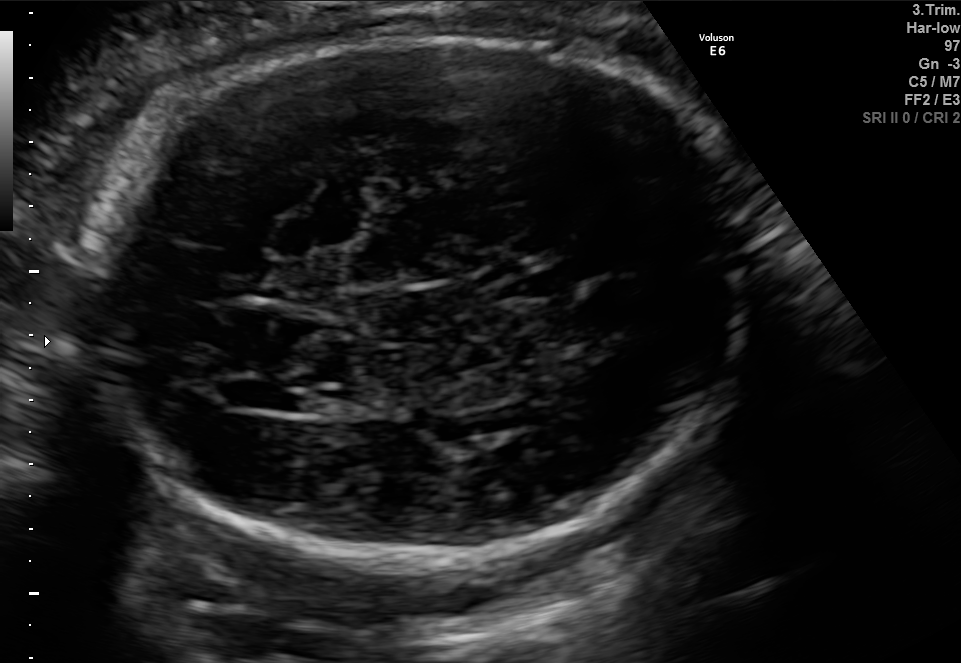
Fetal brain, trans-ventricular plane. Give [x1,y1,x2,y2] bounding boxes for each visible structure among: fetal head, CSP, LV.

Head: [72,23,765,566]